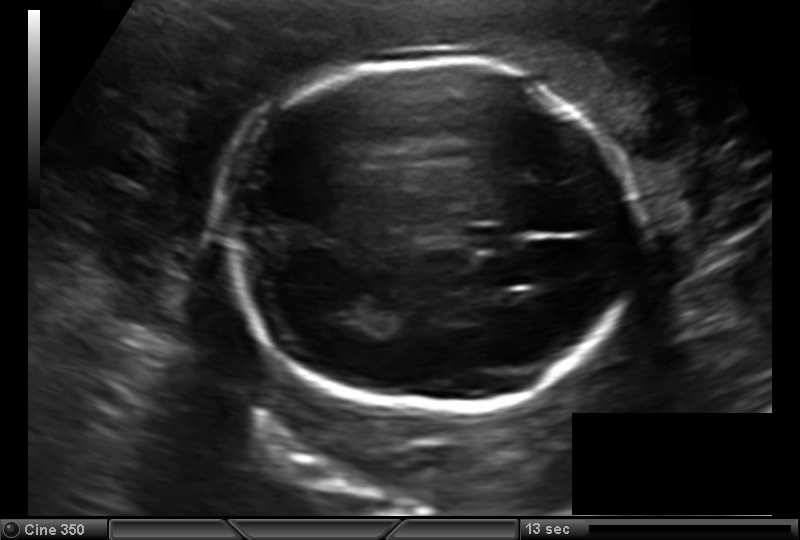
Measure the fetal head circumference shown in this ultrasound image. Image width: 125.6 mm.

Head circumference: 198.9 mm.